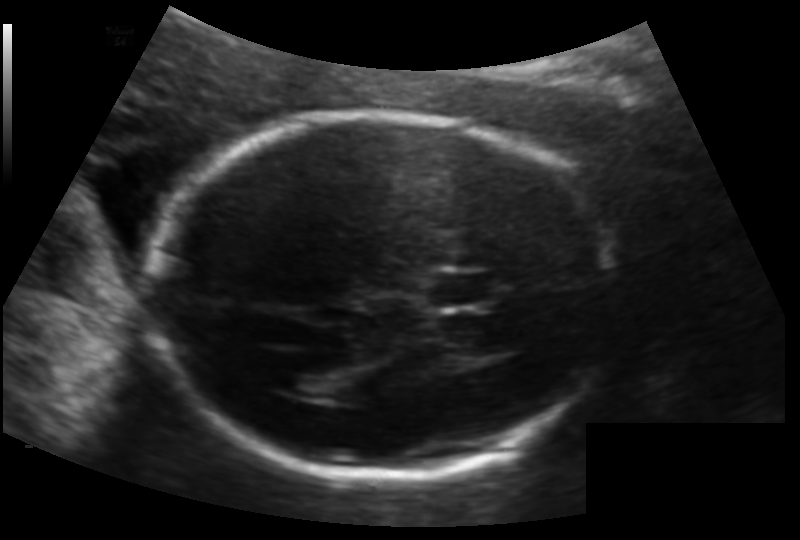
Fetal head ultrasound. Image width: 106.4 mm. Where is the cavum septum pellucidum?

CSP bounding box: [425,268,498,310]